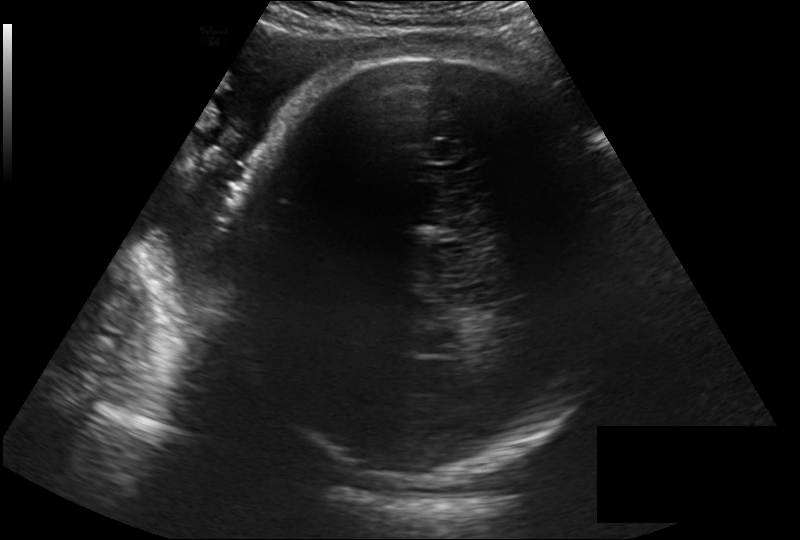
What is the fetal head circumference? Image width is 206.0 mm.

330.7 mm